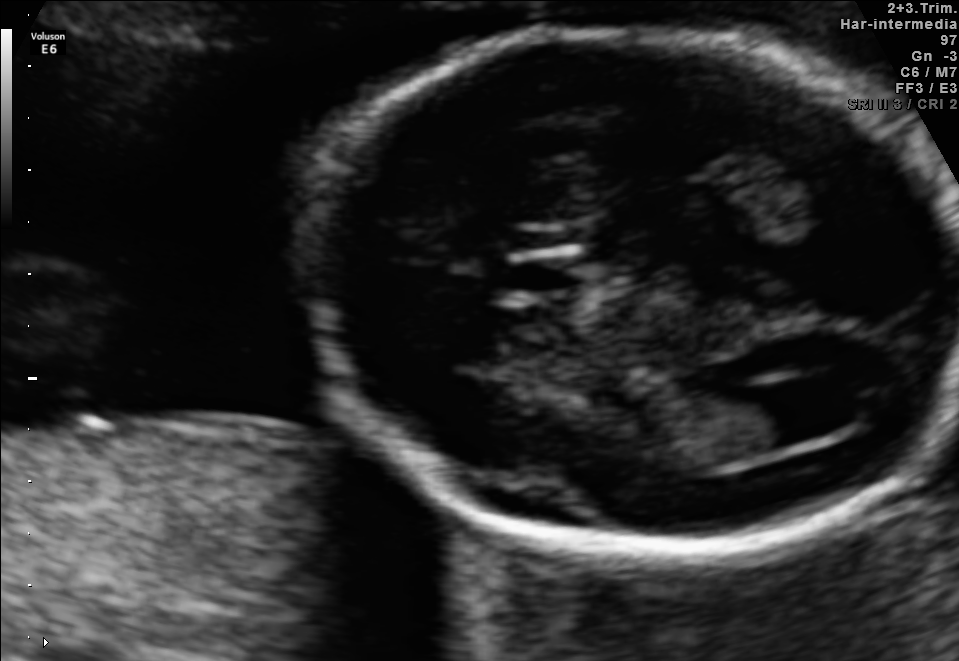
Fetal brain, trans-ventricular plane. Where is the cavum septum pellucidum?

CSP bounding box: [513,262,587,299]